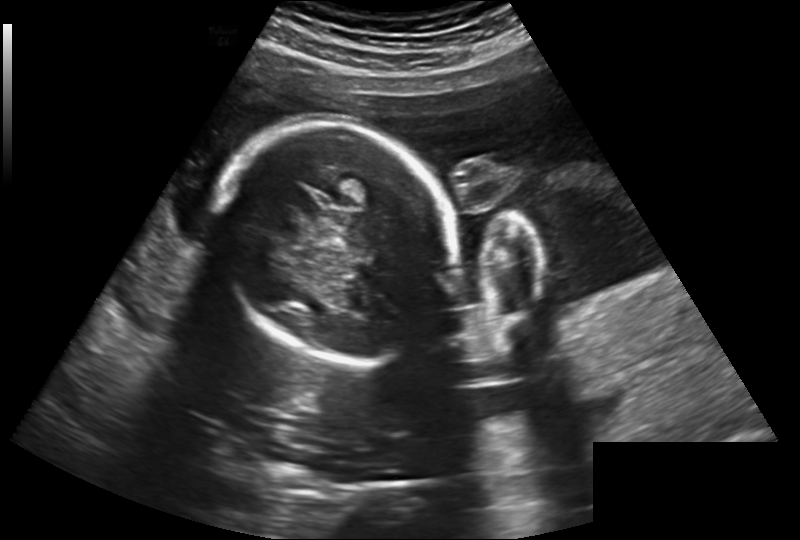
In this fetal head ultrasound, give the bounding box of the fetal head. Image width: 208.4 mm.

[224,121,450,362]